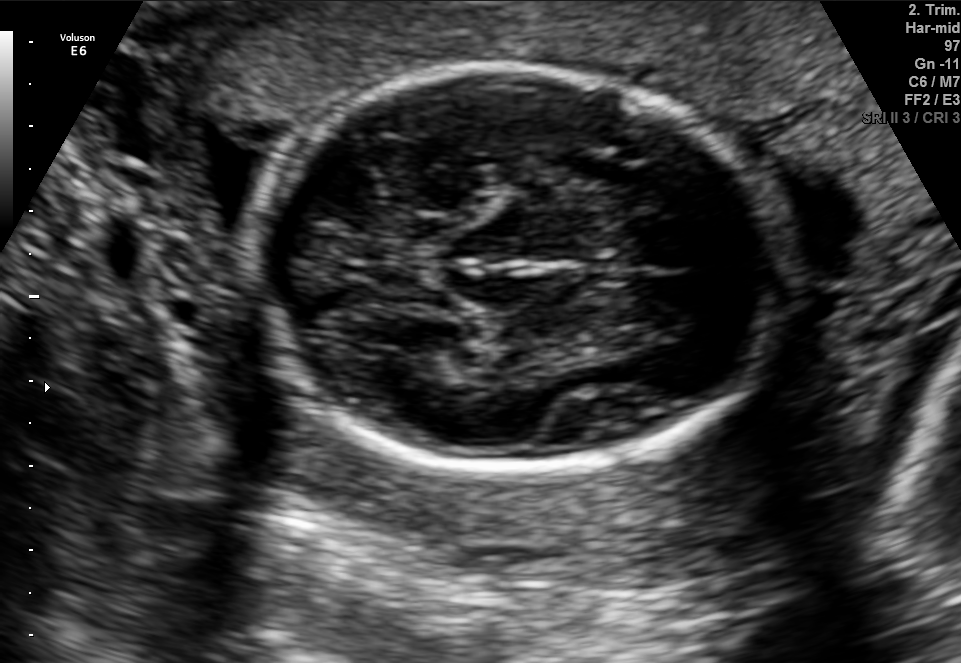
Fetal brain, trans-thalamic plane. Locate the fetal head and, if visible, the cavum septum pellucidum (CSP) and lateral ventricle (LV). Give bounding boxes as [x1,y1,x2,y2].

Head: [259,69,791,469]